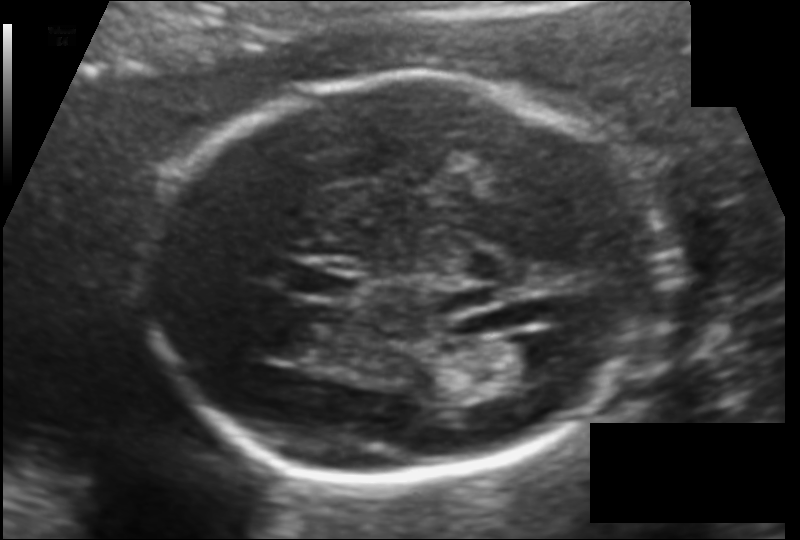
Fetal head ultrasound. Image width: 95.9 mm. Give [x1,y1,x2,y2] bounding boxes for each visible structure among: fetal head, CSP, LV.

Head: [153,74,664,481]
CSP: [286,263,360,306]
Lateral ventricle: [485,329,571,386]